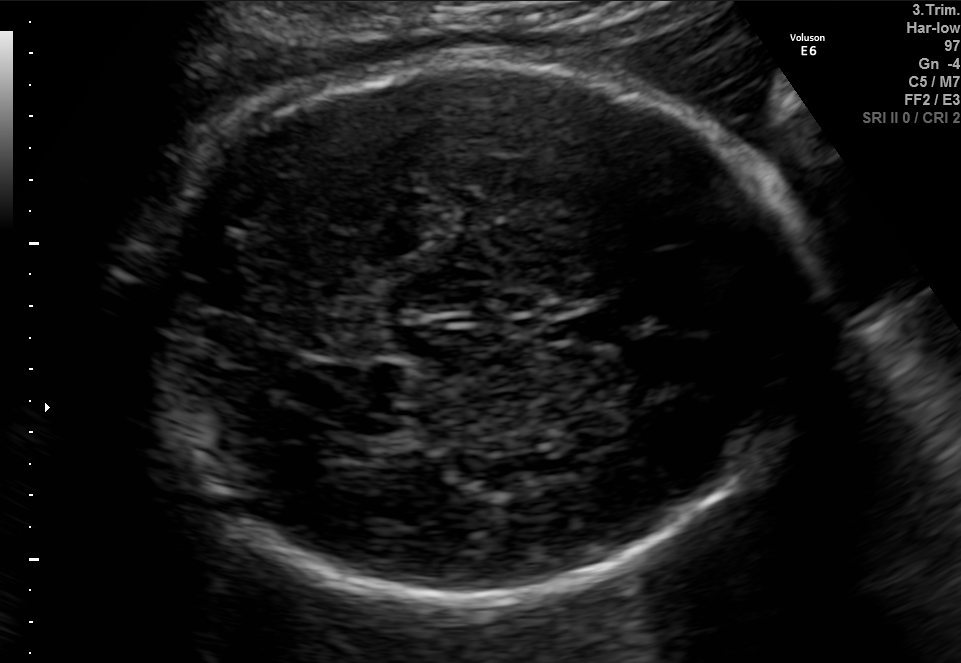
Identify the standard plane in this ultrasound image: fetal abdomen, fetal brain, fetal femur, fetal thorax, maternal cervix, or other. If it's fetal brain and one of the three standard brain planes (trans-thalamic, trans-cerebellum, trans-ventricular), name which.

Fetal brain (trans-thalamic plane)